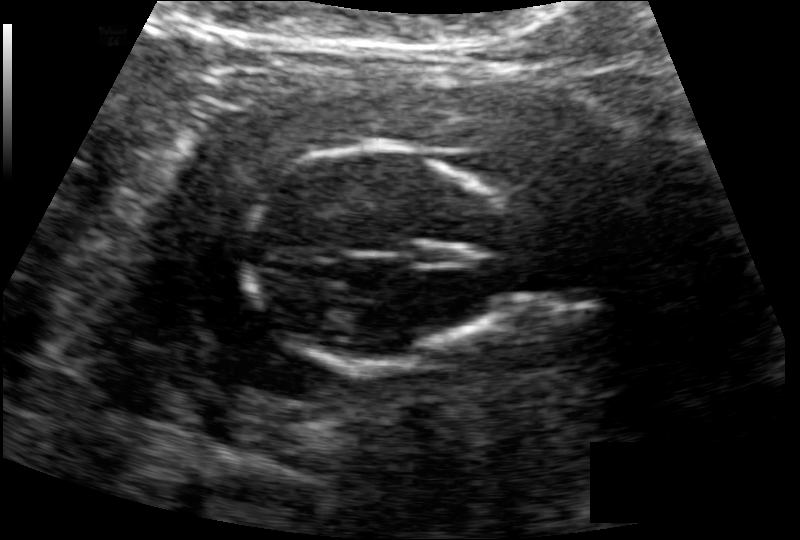
What is the fetal head circumference? Image width is 100.6 mm.

100.5 mm